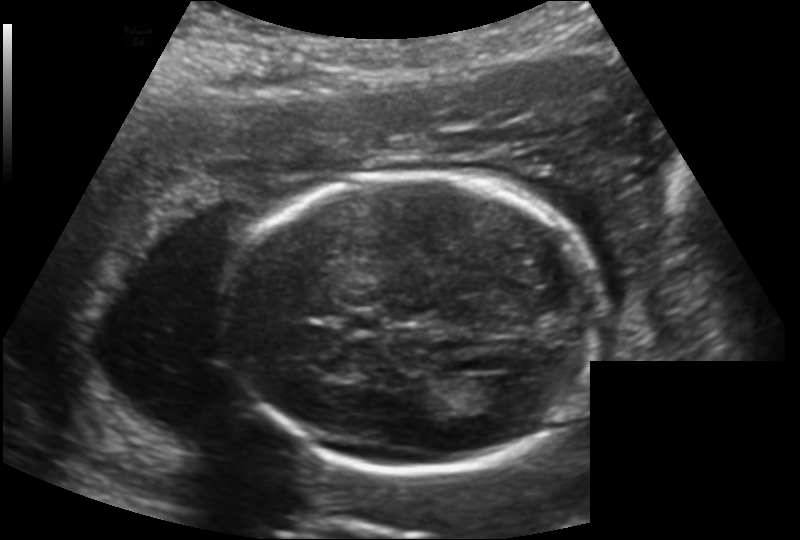
Fetal head ultrasound. Image width: 135.0 mm. Locate the lateral ventricle.

Lateral ventricle: [467,377,524,415]